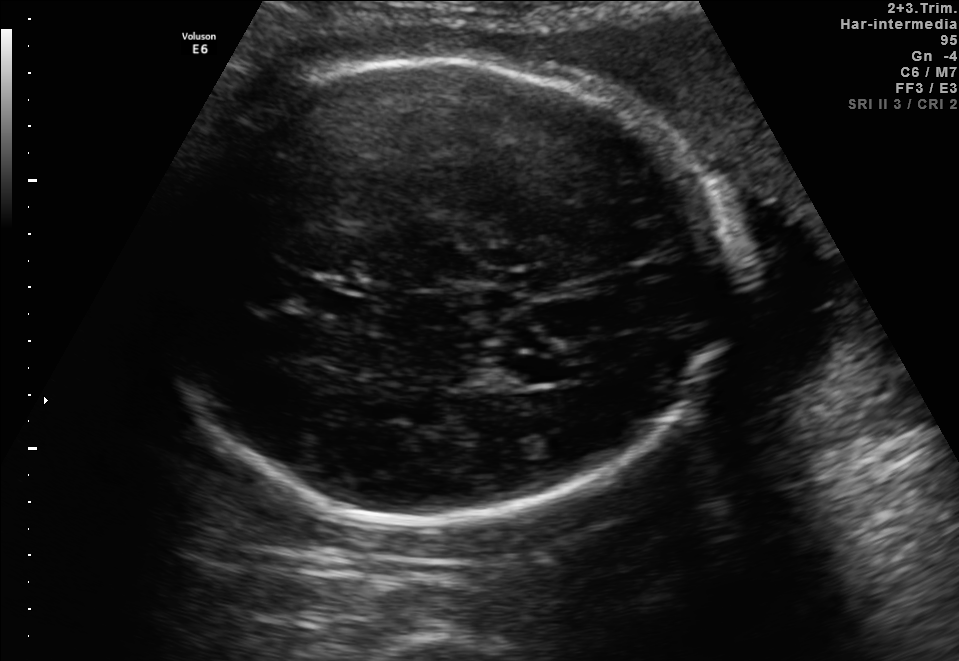
In this fetal brain, trans-thalamic plane, give the bounding box of the lateral ventricle.

[465,349,580,393]